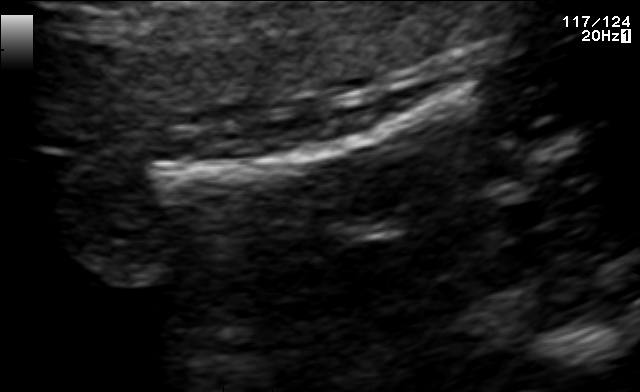
This is a 2D ultrasound frame. Does it show fetal abdomen, fetal brain, fetal femur, fetal thorax, maternal cervix, or other? If it's fetal brain and one of the three standard brain planes (trans-thalamic, trans-cerebellum, trans-ventricular), name which.

Fetal femur